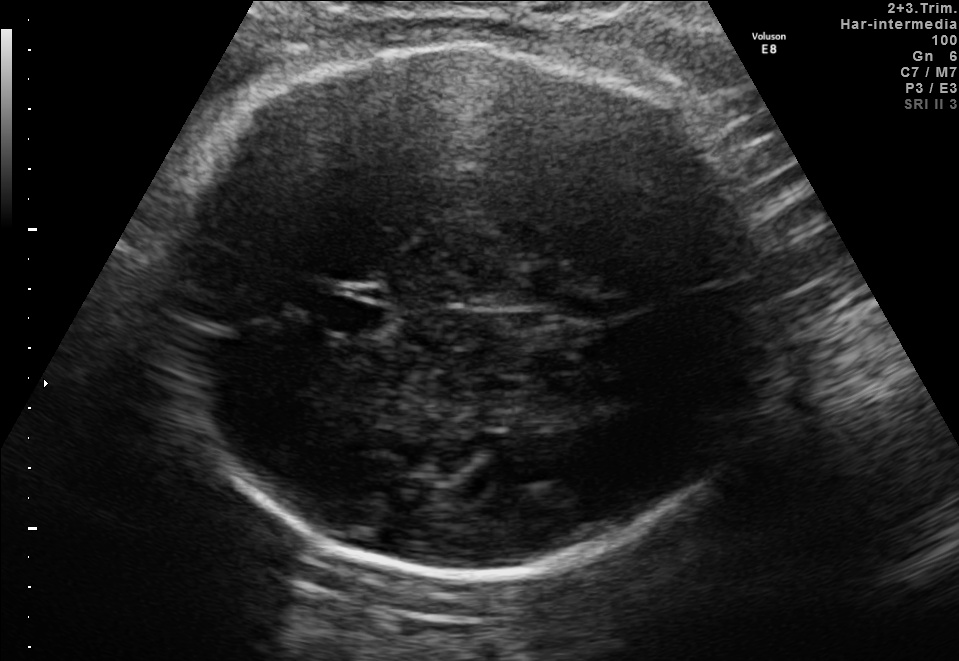
Fetal brain, trans-thalamic plane. Give [x1,y1,x2,y2] bounding boxes for each visible structure among: fetal head, CSP, LV.

Head: [157,44,770,573]
CSP: [322,292,384,340]